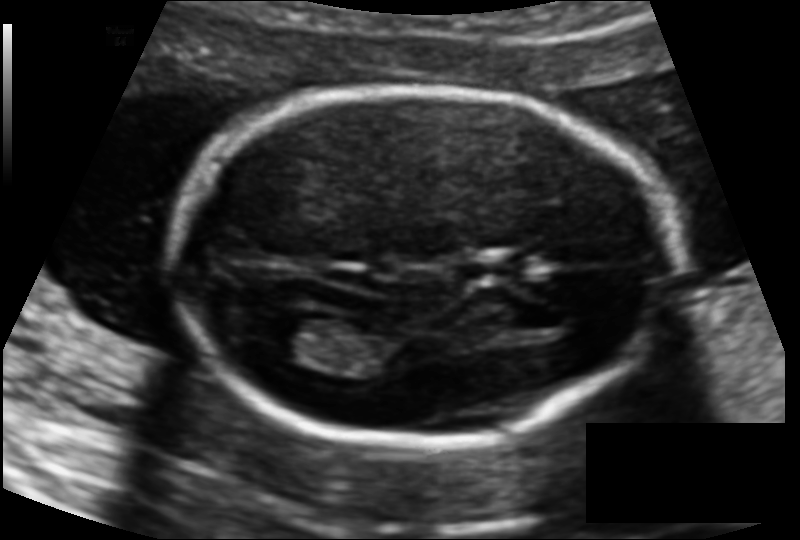
Measure the fetal head circumference shown in this ultrasound image. Image width: 91.5 mm.

Head circumference: 158.8 mm.